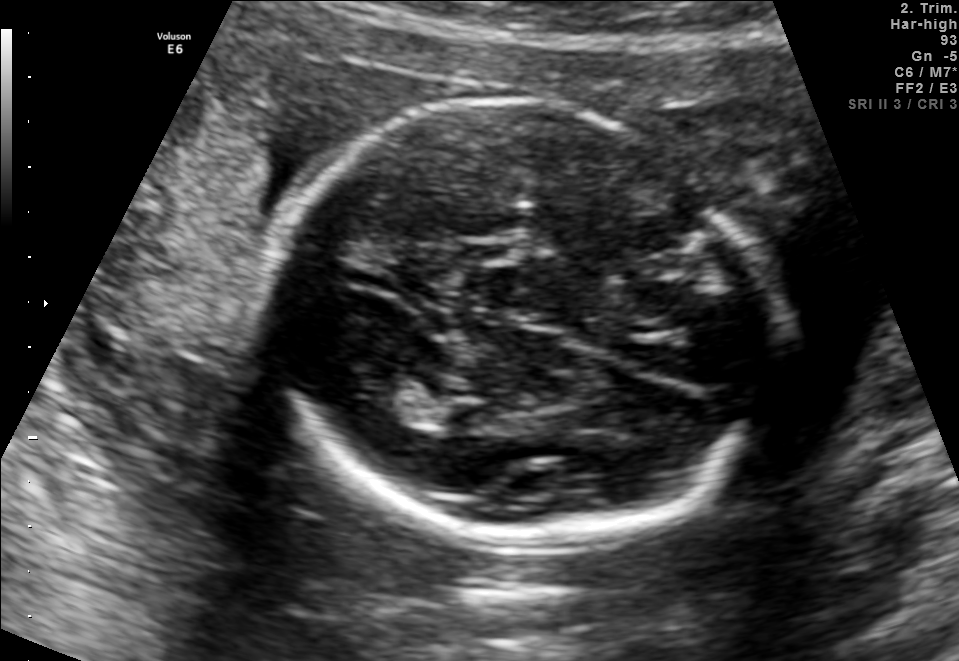
Fetal brain, trans-thalamic plane. Where is the fetal head?

Head bounding box: [269,93,782,532]